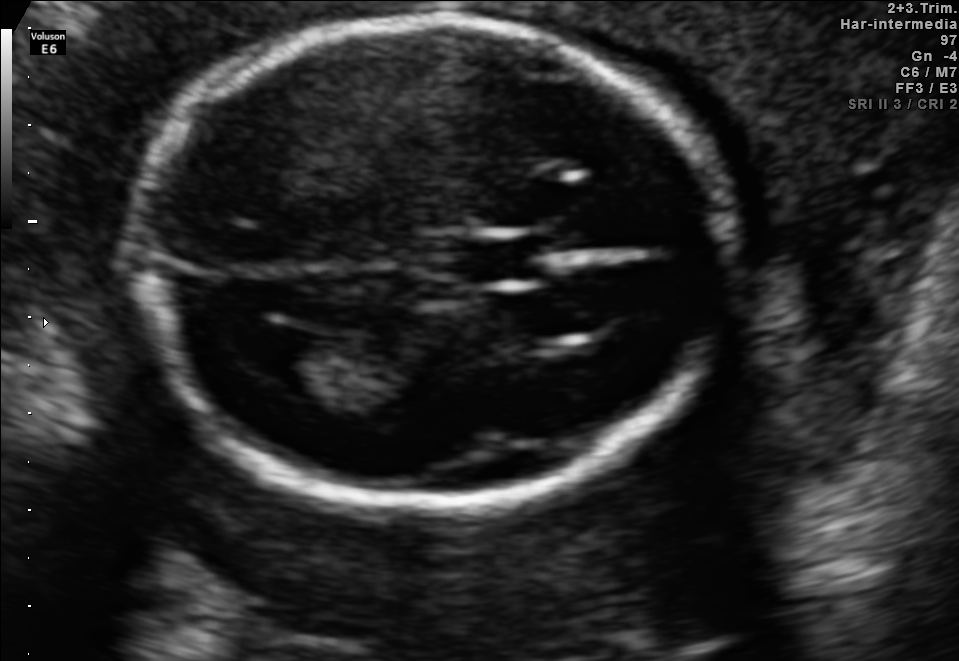
Fetal brain, trans-ventricular plane. Where is the cavum septum pellucidum?

CSP bounding box: [442,239,561,282]